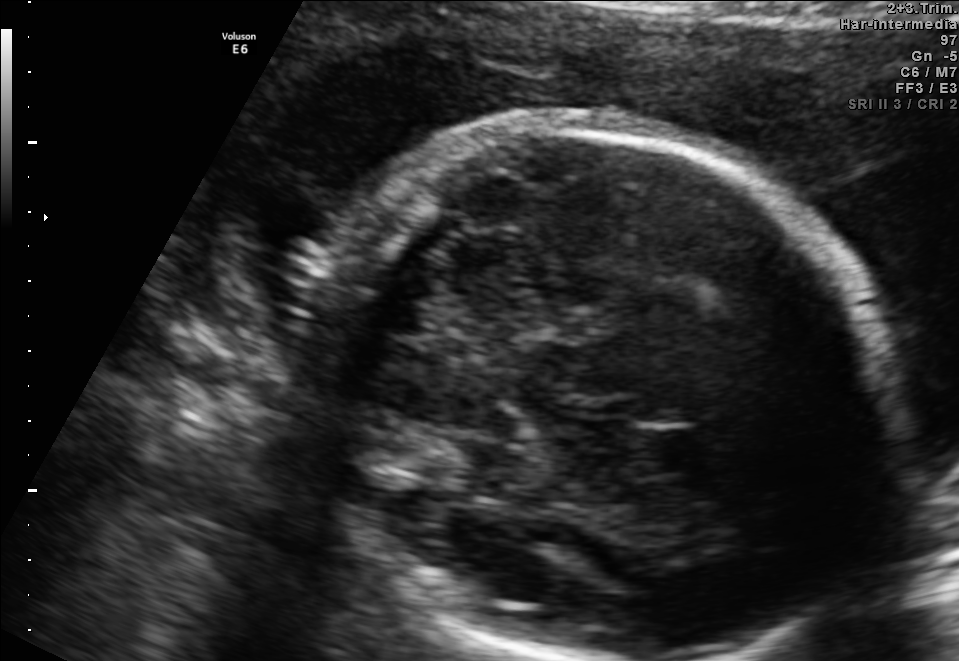
Fetal brain, trans-thalamic plane. Locate the cavum septum pellucidum.

CSP: [641,427,712,473]